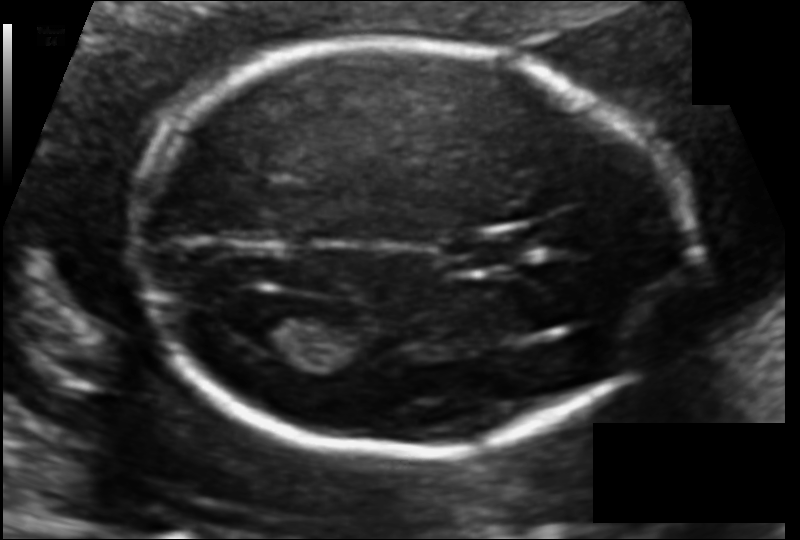
Fetal head ultrasound. Image width: 84.8 mm. Give [x1,y1,x2,y2] bounding boxes for each visible structure among: fetal head, CSP, LV.

Head: [128,44,686,453]
CSP: [450,230,525,273]
Lateral ventricle: [240,297,331,367]